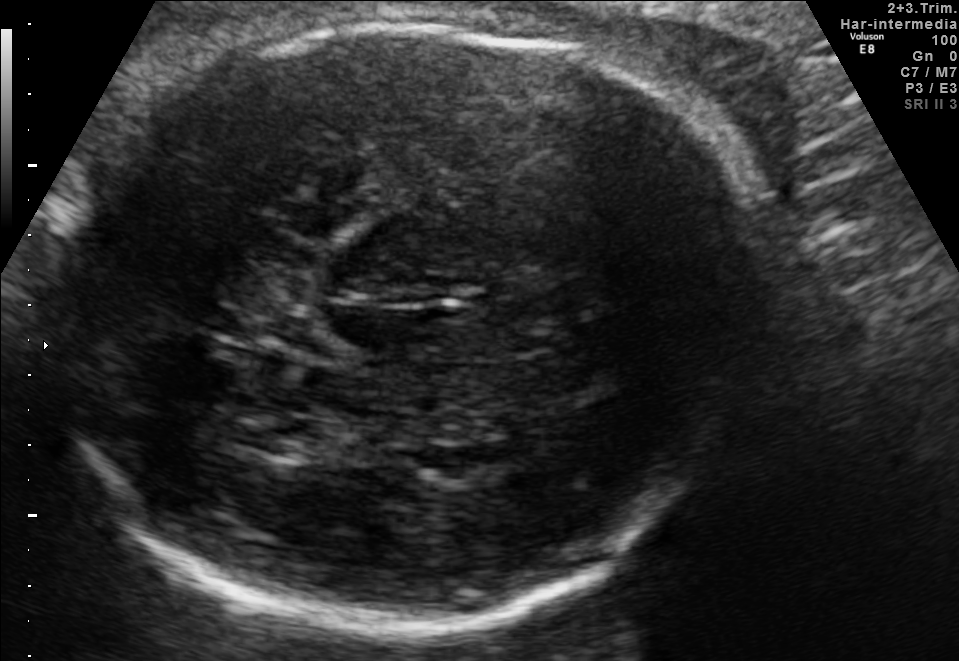
Fetal brain, trans-thalamic plane. Locate the fetal head.

Head: [49,21,766,626]